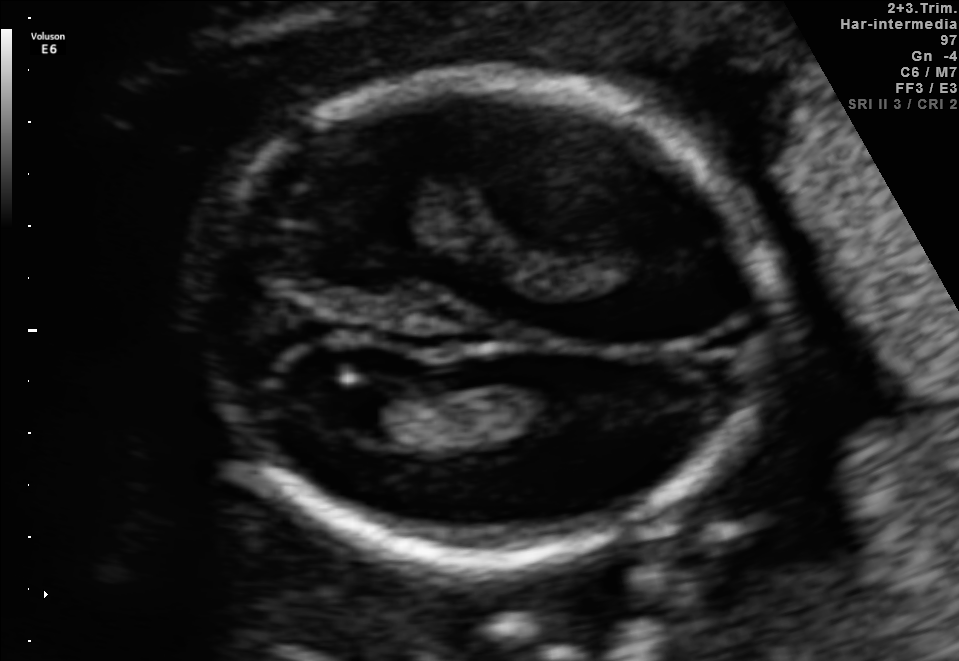
In this fetal brain, trans-ventricular plane, give the bounding box of the lateral ventricle.

[303,377,401,442]